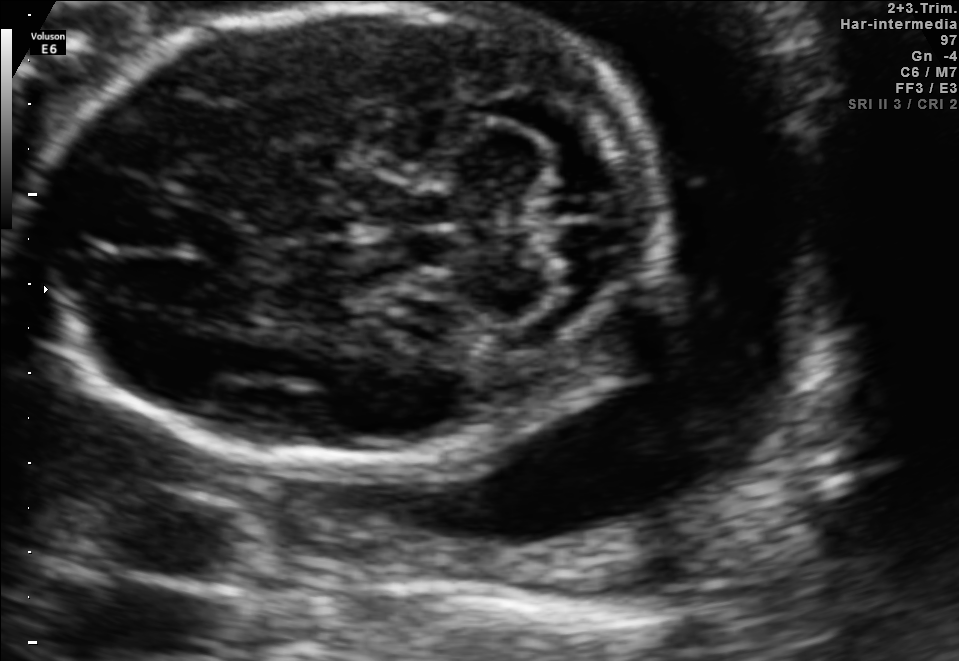
In this fetal brain, trans-cerebellum plane, give the bounding box of the cavum septum pellucidum.

[167,199,252,270]